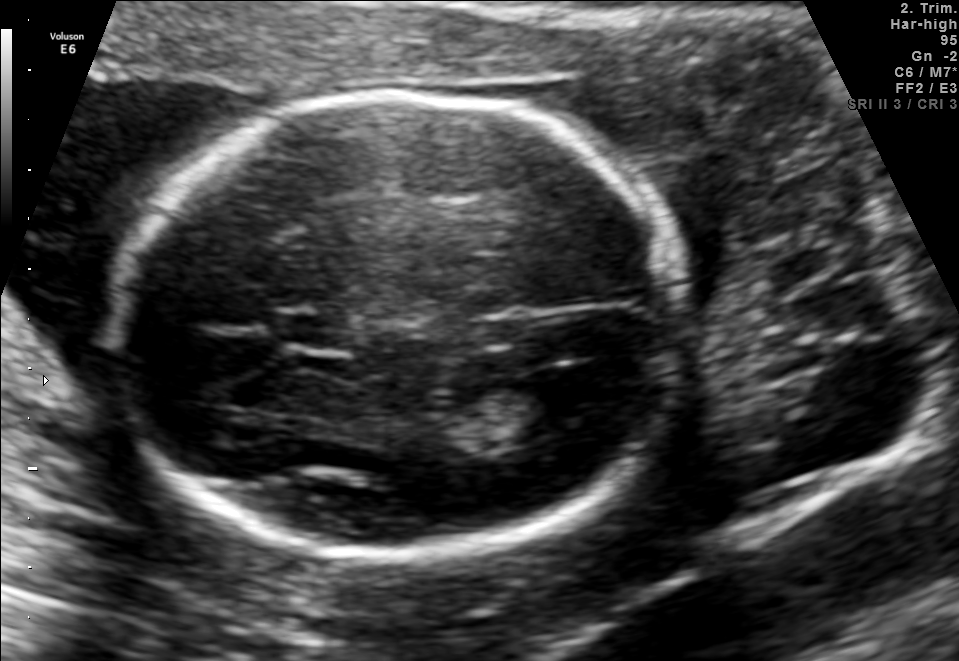
Fetal brain, trans-ventricular plane. Locate the lateral ventricle.

Lateral ventricle: [503,352,618,443]